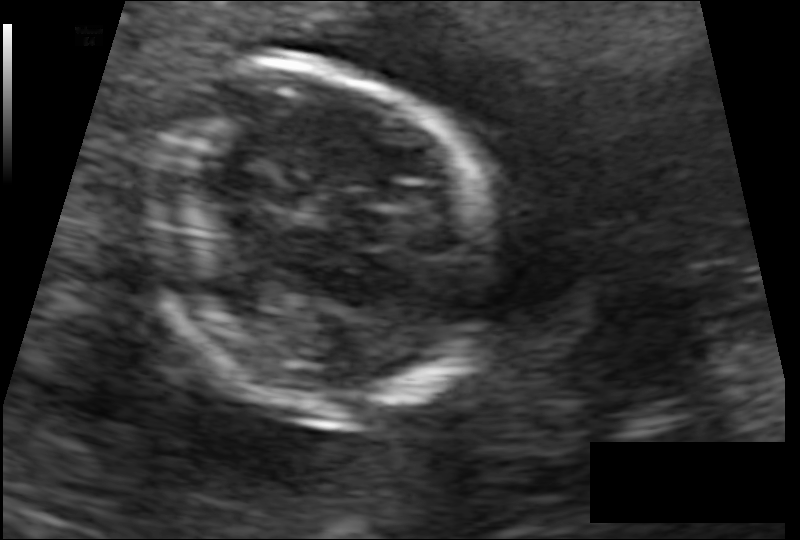
Estimate the fetal head circumference from this 2D ultrasound. Image width: 73.2 mm.

Head circumference: 104.7 mm.